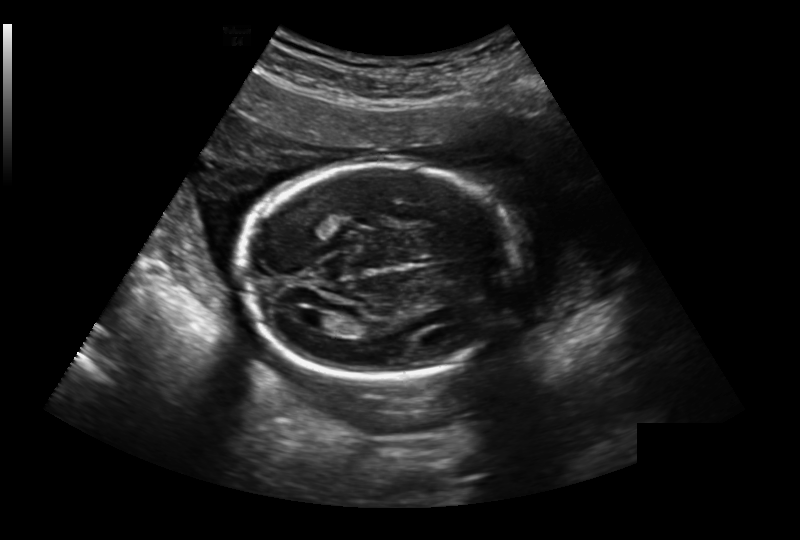
What is the fetal head circumference? Image width is 188.5 mm.

189.1 mm